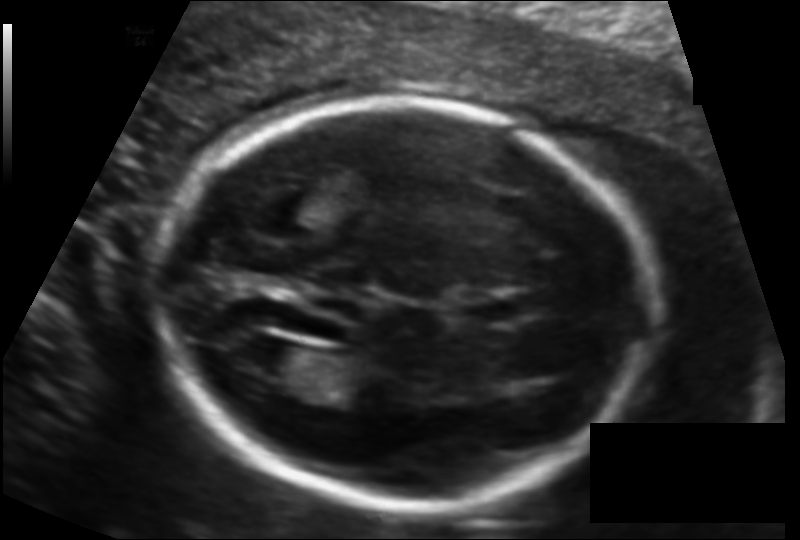
From this fetal ultrasound, estimate the head circumference (image width 98.9 mm).

Head circumference: 179.0 mm.